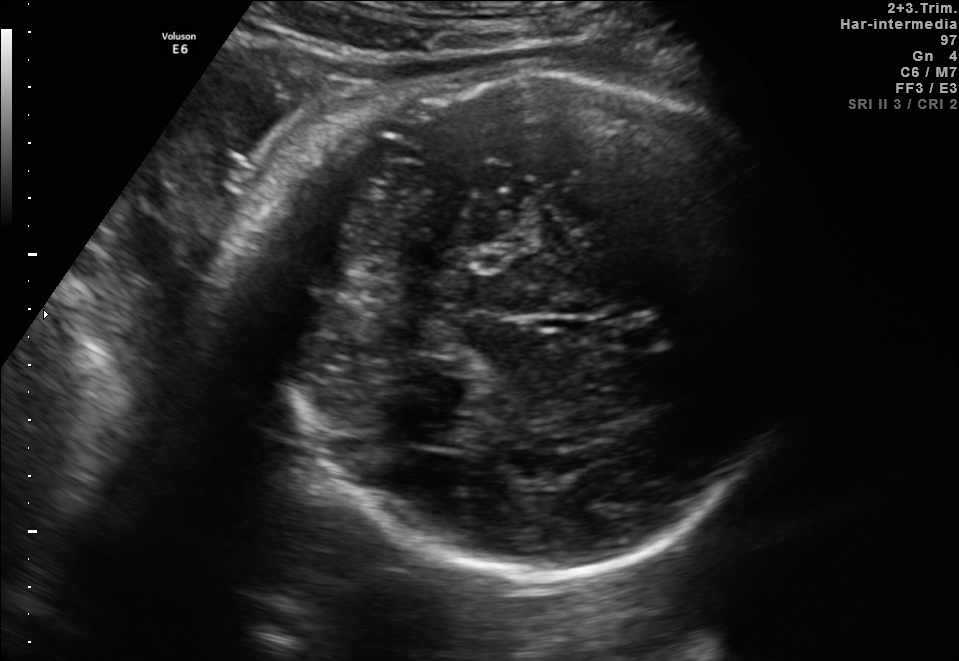
Classify this ultrasound image as one of these — fetal abdomen, fetal brain, fetal femur, fetal thorax, maternal cervix, or other. If it's fetal brain and one of the three standard brain planes (trans-thalamic, trans-cerebellum, trans-ventricular), name which.

Fetal brain (trans-cerebellum plane)